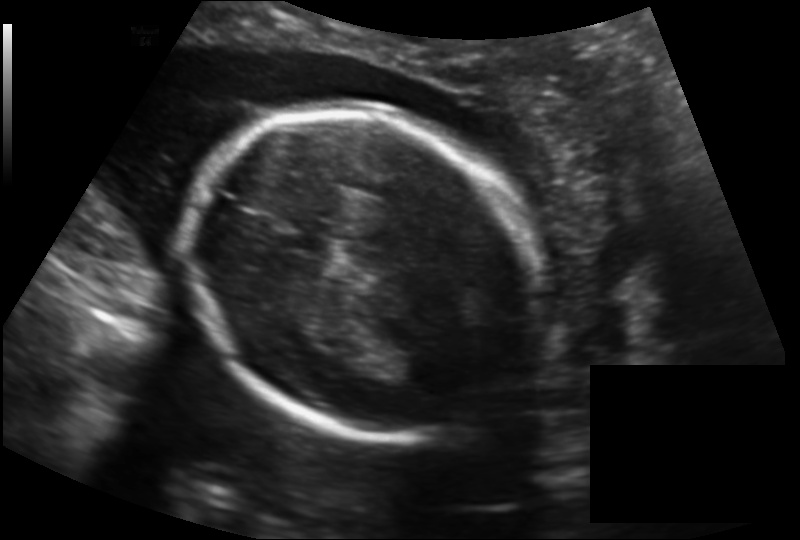
Measure the fetal head circumference shown in this ultrasound image. Image width: 131.3 mm.

Head circumference: 180.1 mm.